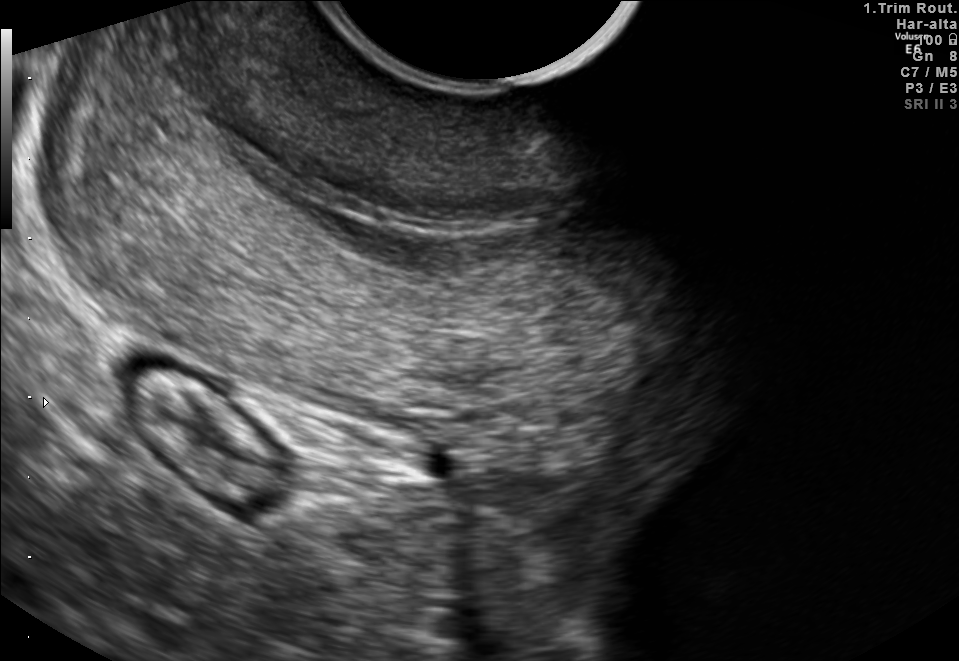
Identify the standard plane in this ultrasound image: fetal abdomen, fetal brain, fetal femur, fetal thorax, maternal cervix, or other. If it's fetal brain and one of the three standard brain planes (trans-thalamic, trans-cerebellum, trans-ventricular), name which.

Maternal cervix